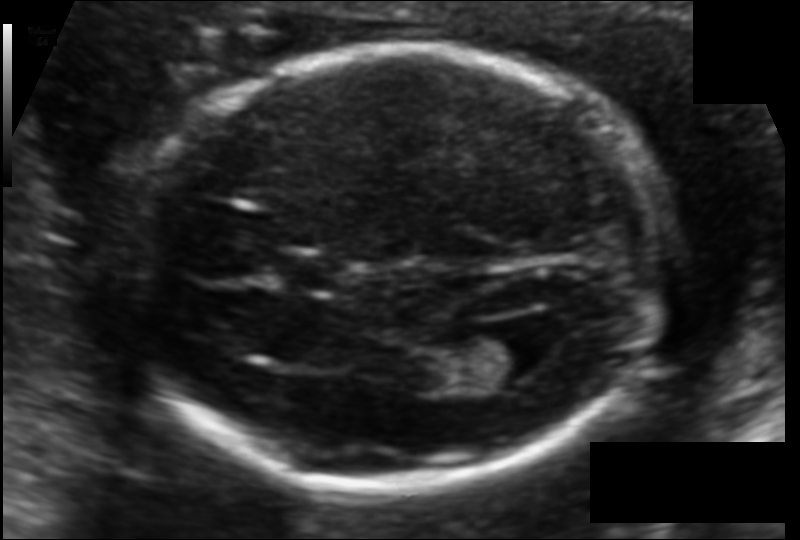
In this fetal head ultrasound, give the bounding box of the lateral ventricle. Image width: 86.5 mm.

[467,320,558,395]